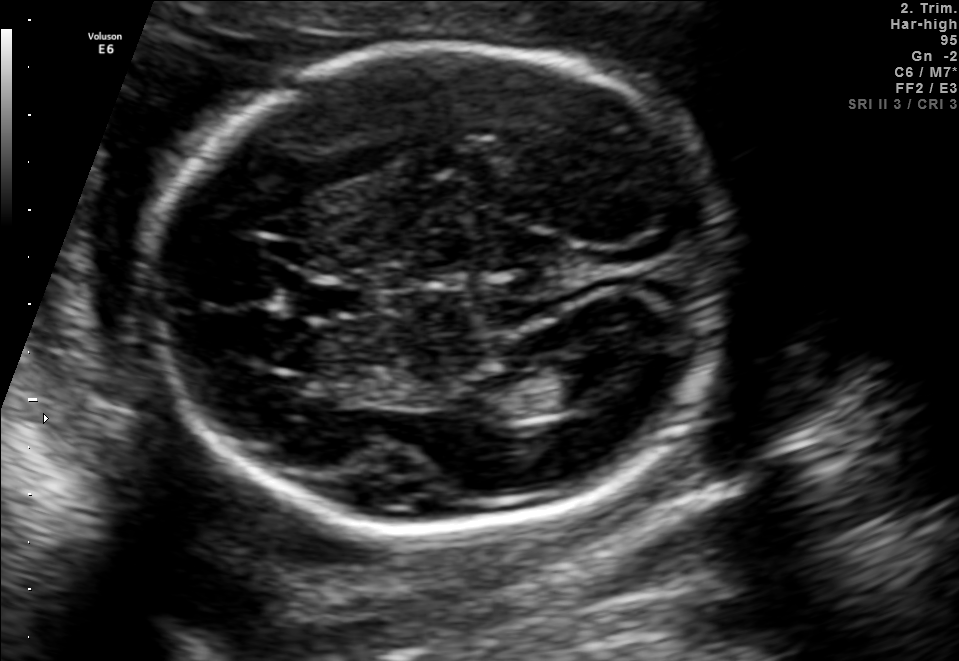
Fetal brain, trans-ventricular plane. Where is the lateral ventricle?

Lateral ventricle bounding box: [536,343,641,416]